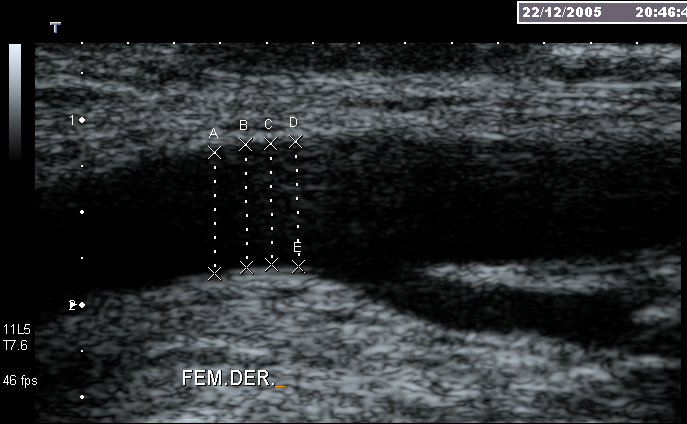
This is a 2D ultrasound frame. Does it show fetal abdomen, fetal brain, fetal femur, fetal thorax, maternal cervix, or other? If it's fetal brain and one of the three standard brain planes (trans-thalamic, trans-cerebellum, trans-ventricular), name which.

Other